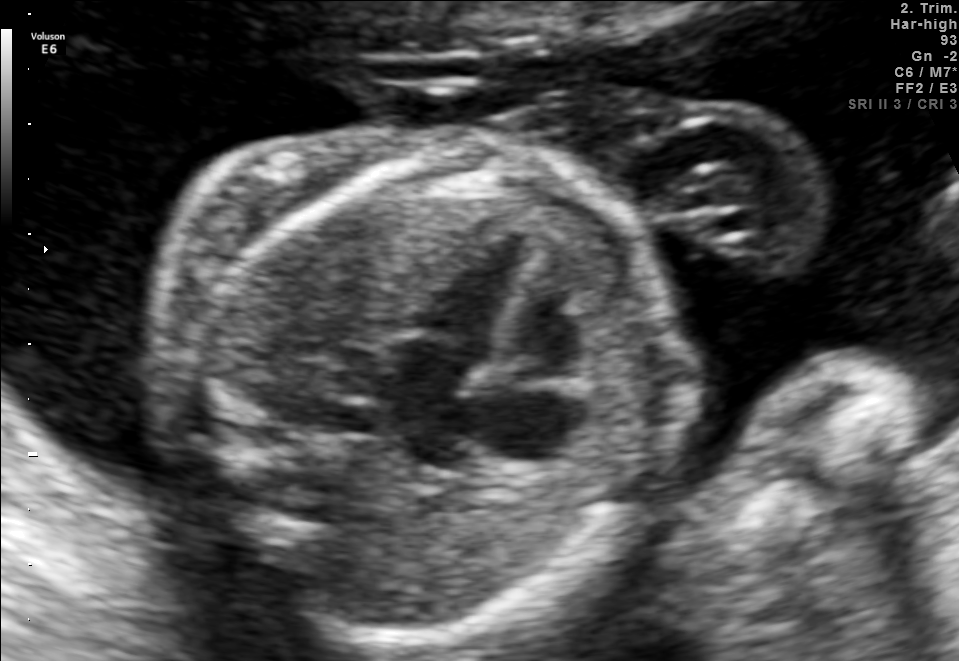
Which standard ultrasound plane is shown: fetal abdomen, fetal brain, fetal femur, fetal thorax, maternal cervix, or other? If it's fetal brain and one of the three standard brain planes (trans-thalamic, trans-cerebellum, trans-ventricular), name which.

Fetal thorax